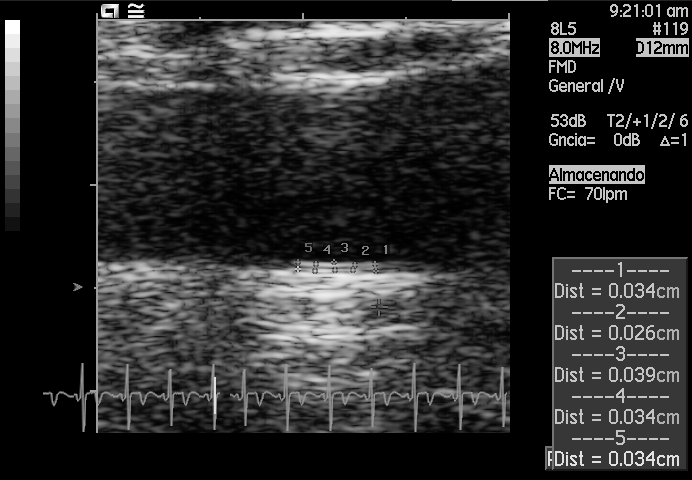
Identify the standard plane in this ultrasound image: fetal abdomen, fetal brain, fetal femur, fetal thorax, maternal cervix, or other. If it's fetal brain and one of the three standard brain planes (trans-thalamic, trans-cerebellum, trans-ventricular), name which.

Other